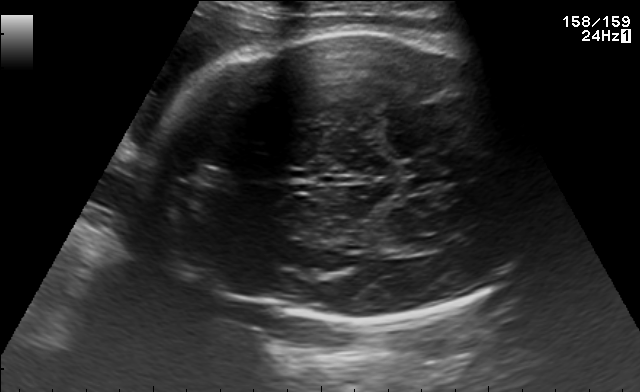
Fetal brain, trans-thalamic plane. Where is the fetal head?

Head bounding box: [141,27,532,324]